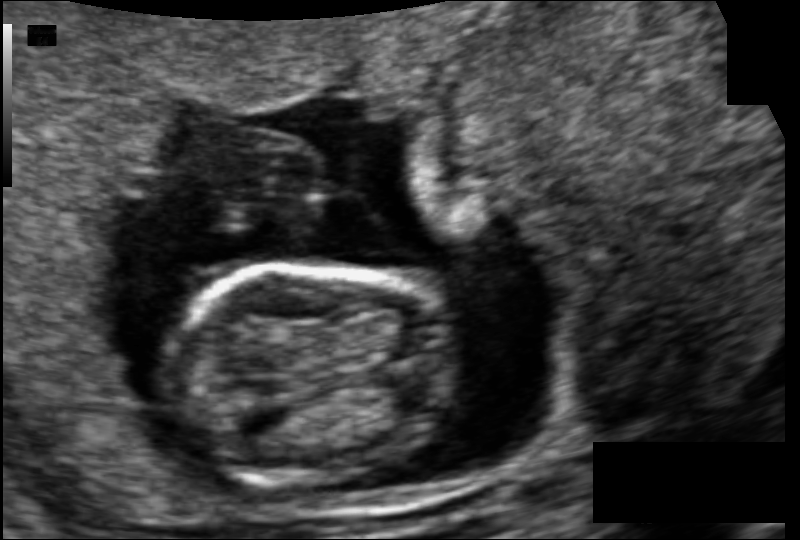
Estimate the fetal head circumference from this 2D ultrasound.

Head circumference: 71.9 mm (image width 70.0 mm).